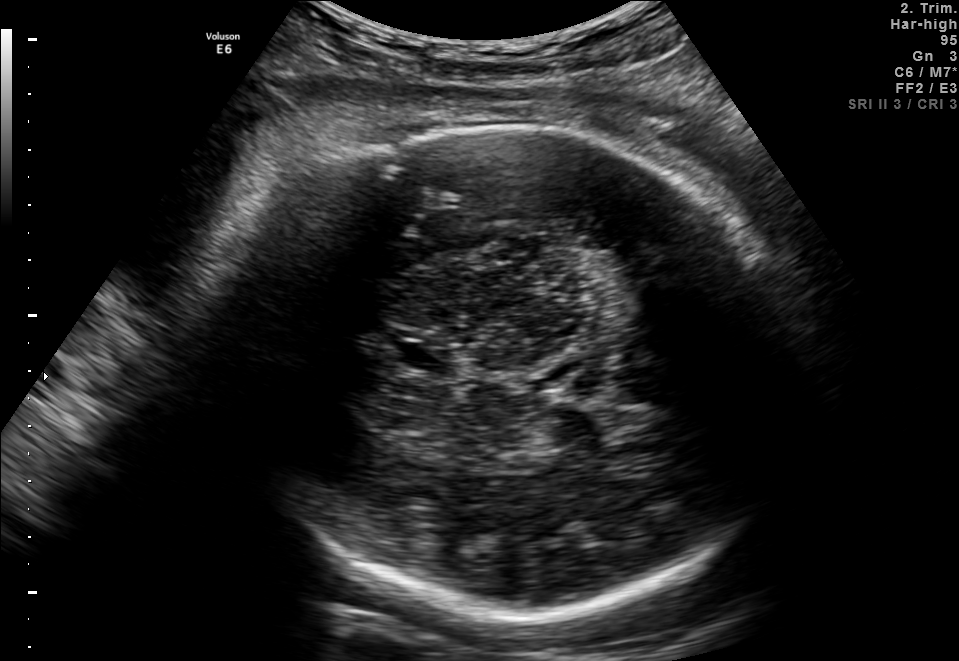
In this fetal brain, trans-thalamic plane, give bounding boxes for the head outline, cavum septum pellucidum (CSP), and lateral ventricle (LV), where visible.

Head: [227,129,798,614]
CSP: [400,340,455,375]